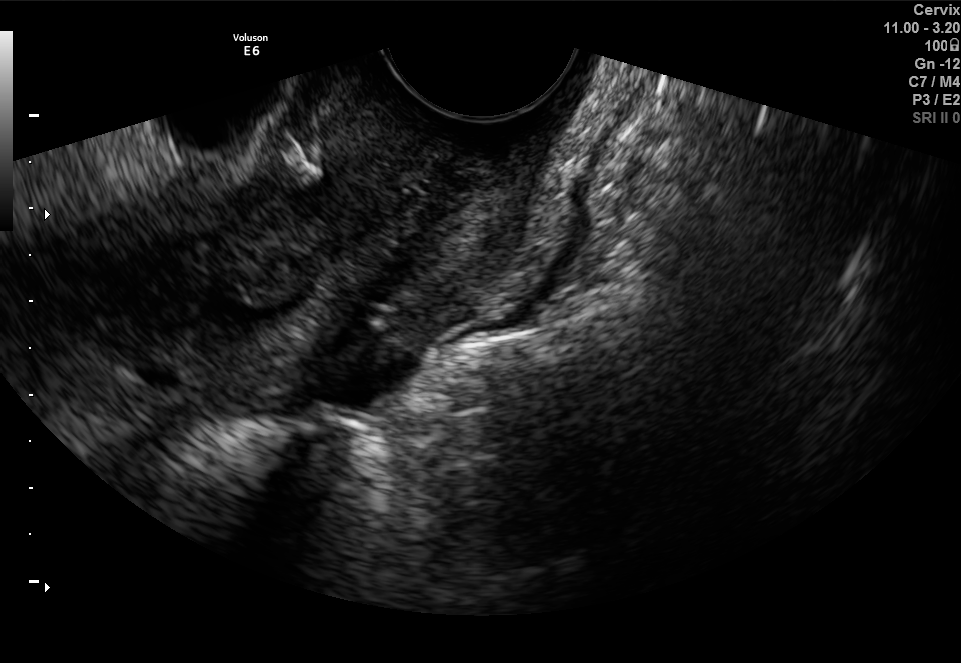
Identify the standard plane in this ultrasound image: fetal abdomen, fetal brain, fetal femur, fetal thorax, maternal cervix, or other. If it's fetal brain and one of the three standard brain planes (trans-thalamic, trans-cerebellum, trans-ventricular), name which.

Maternal cervix